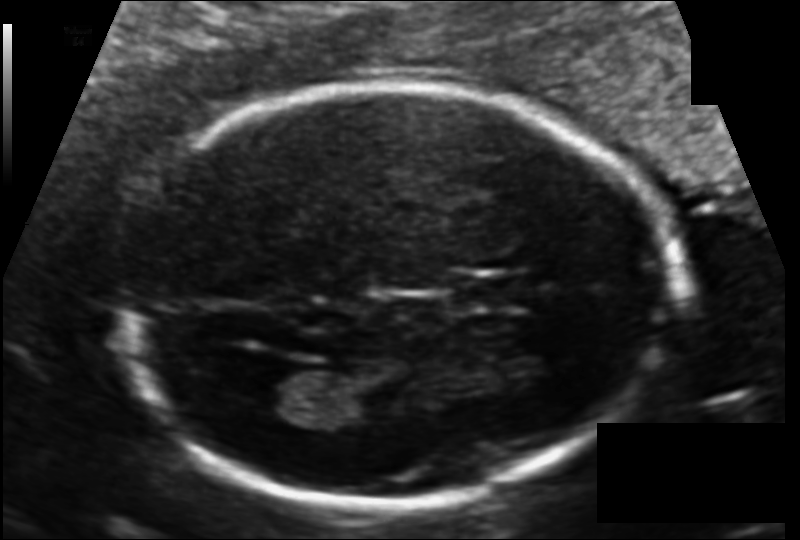
In this fetal head ultrasound, give the bounding box of the fetal head. Image width: 90.0 mm.

[116,87,679,507]